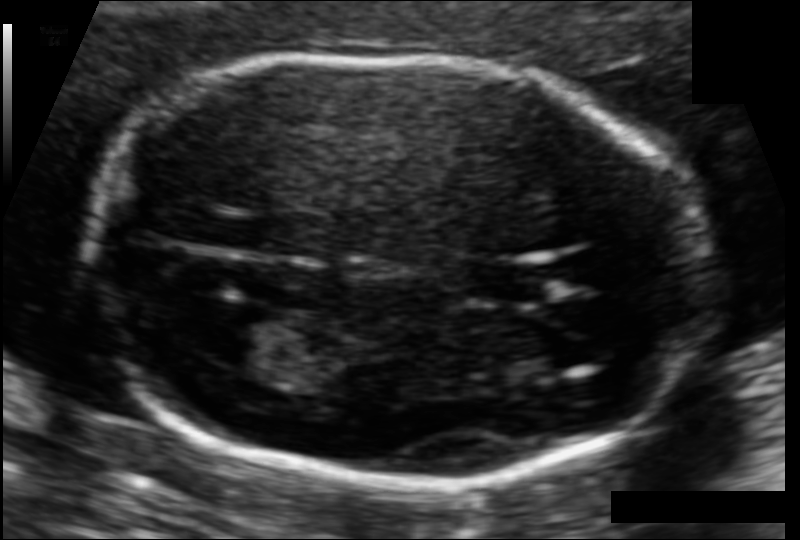
Estimate the fetal head circumference from this 2D ultrasound.

Head circumference: 158.5 mm (image width 73.9 mm).